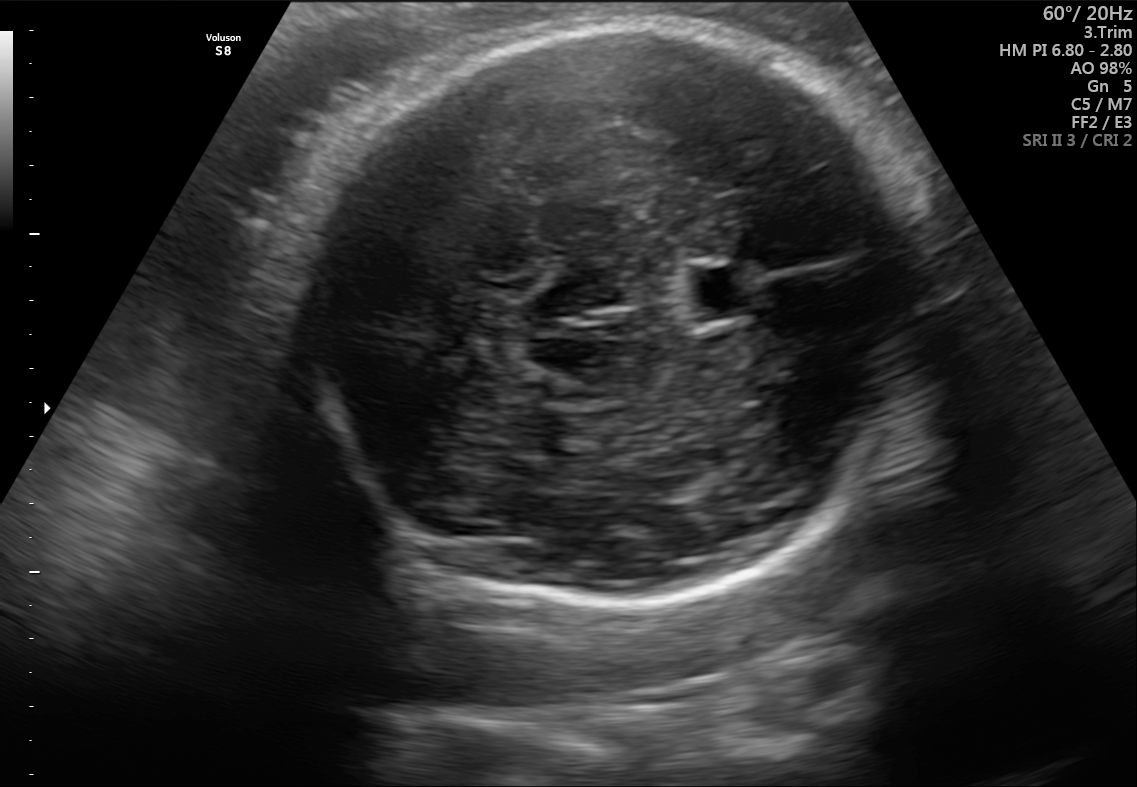
Fetal brain, trans-thalamic plane. Locate the cavum septum pellucidum.

CSP: [682,260,767,325]